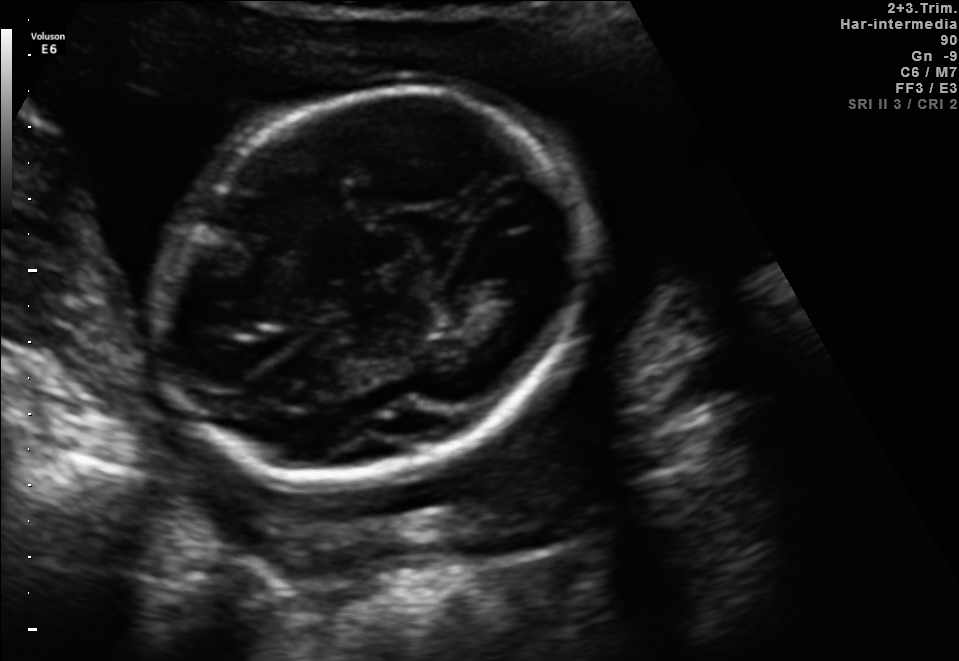
Fetal brain, trans-thalamic plane. Where is the fetal head?

Head bounding box: [157,82,588,489]